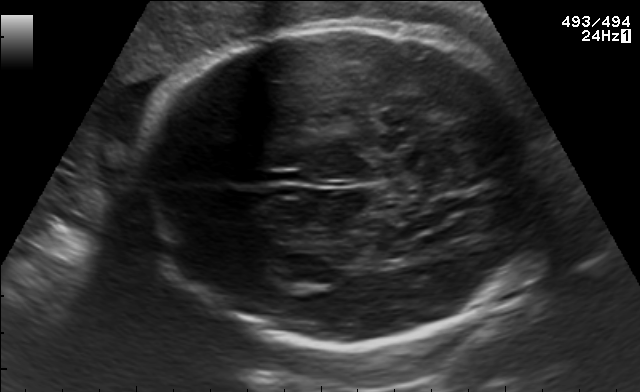
In this fetal brain, trans-thalamic plane, give the bounding box of the fetal head.

[133,22,548,348]